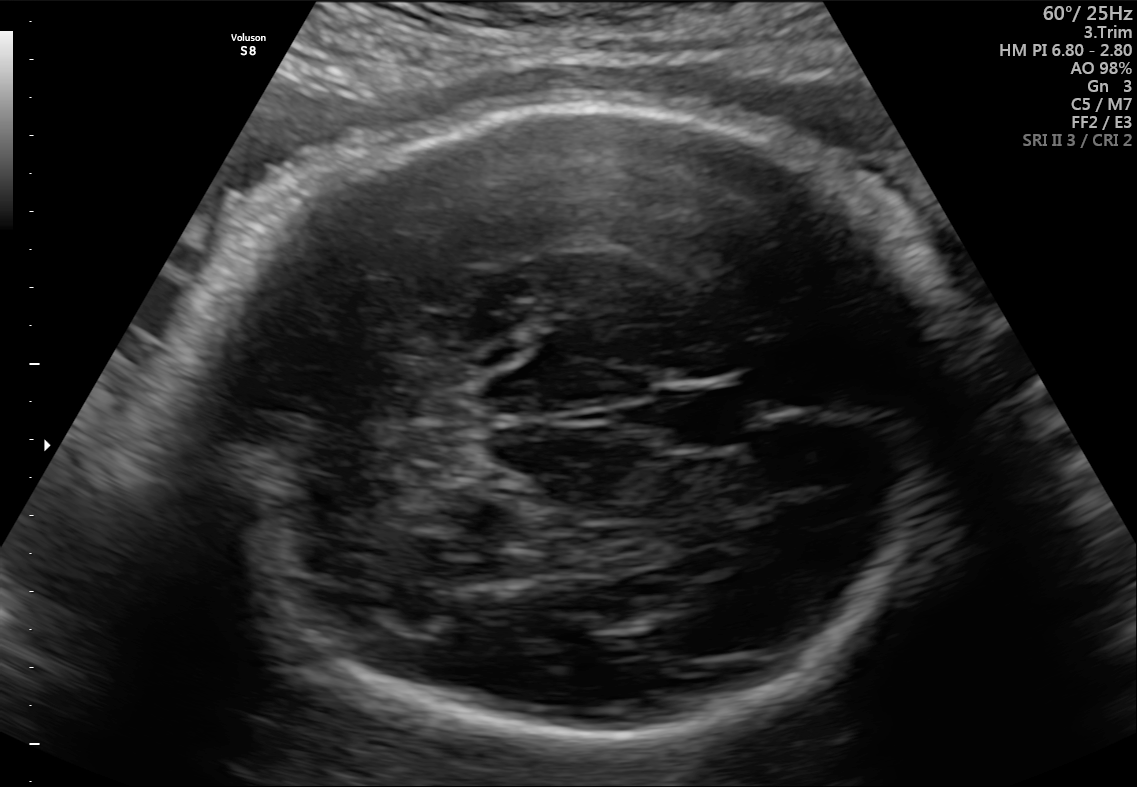
Fetal brain, trans-cerebellum plane. Where is the cavum septum pellucidum?

CSP bounding box: [656,378,752,459]